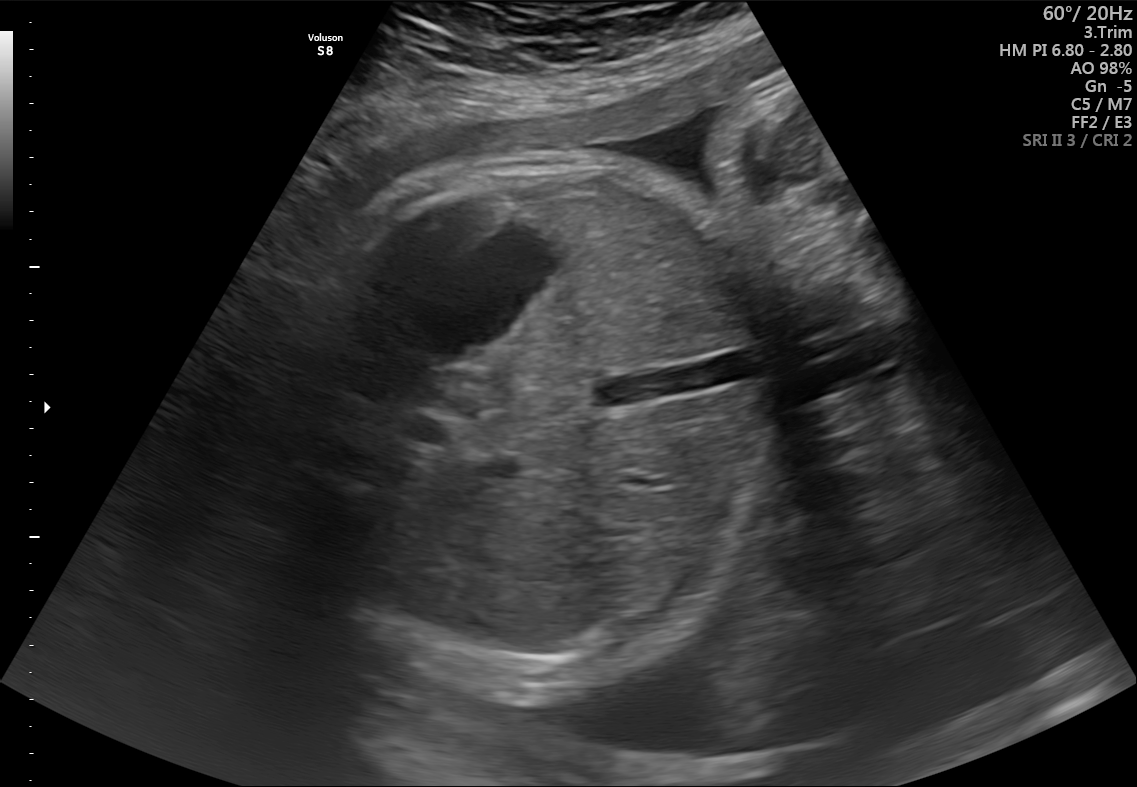
Which standard ultrasound plane is shown: fetal abdomen, fetal brain, fetal femur, fetal thorax, maternal cervix, or other? If it's fetal brain and one of the three standard brain planes (trans-thalamic, trans-cerebellum, trans-ventricular), name which.

Fetal abdomen